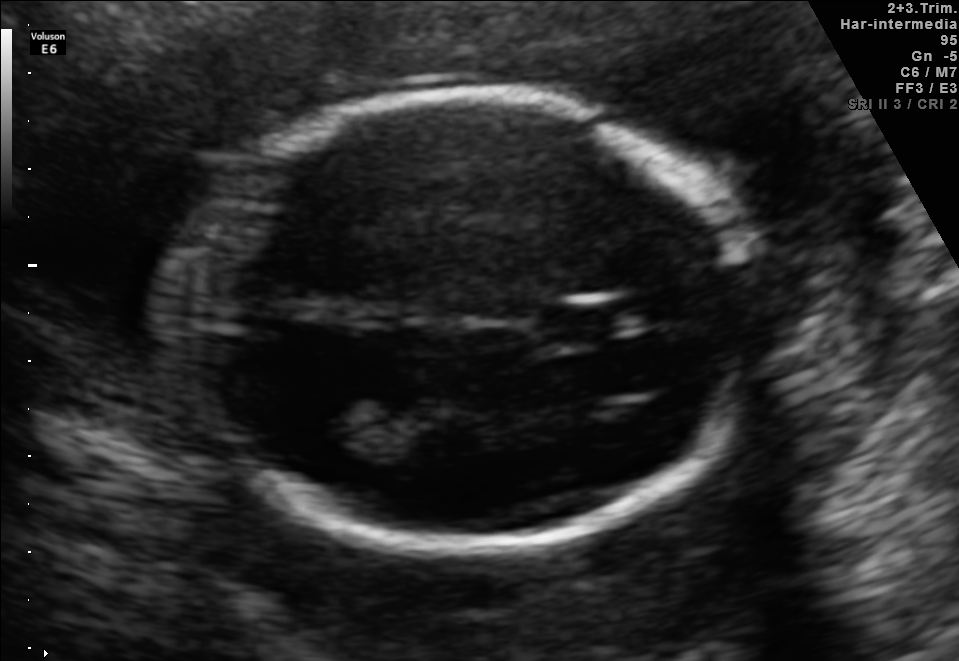
Fetal brain, trans-thalamic plane. Where is the fetal head?

Head bounding box: [180,93,757,556]